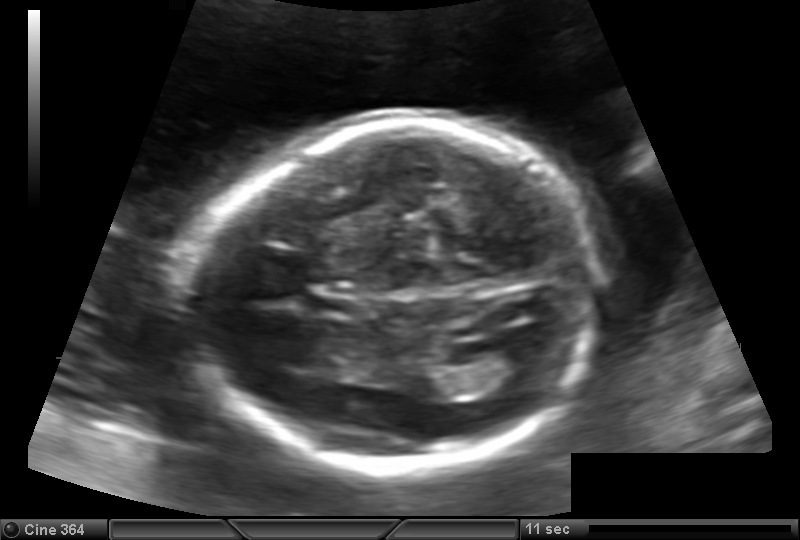
In this fetal head ultrasound, give the bounding box of the cavum septum pellucidum. Image width: 115.2 mm.

[303,288,361,323]